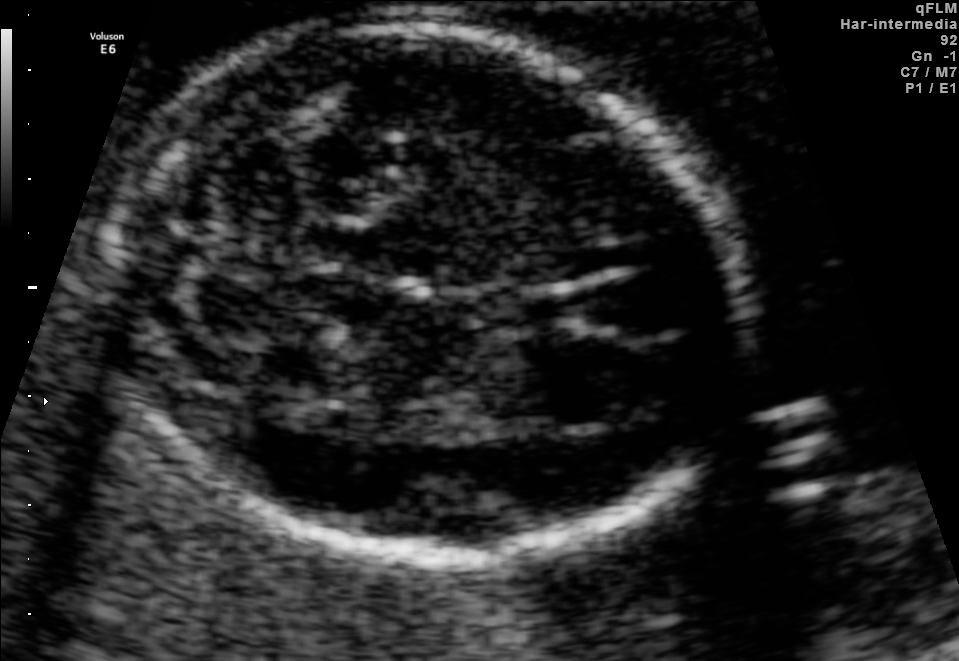
Fetal brain, trans-cerebellum plane. Give [x1,y1,x2,y2] bounding boxes for each visible structure among: fetal head, CSP, LV.

Head: [119,27,740,554]